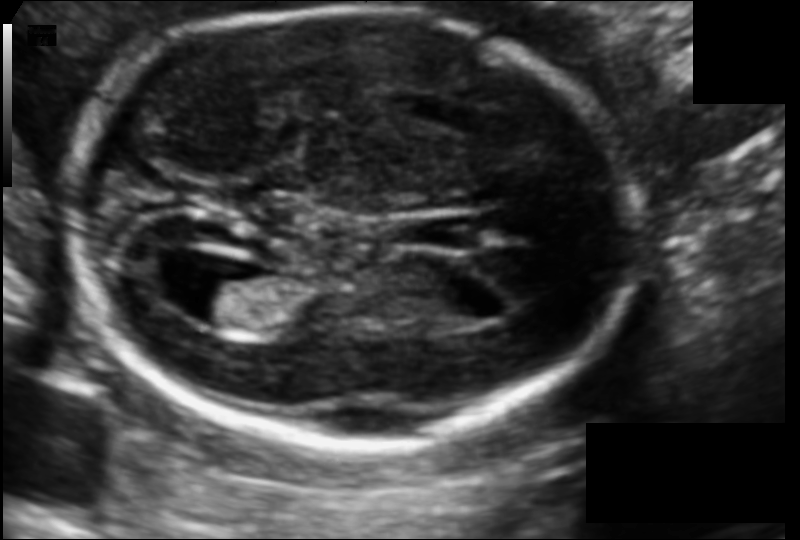
Fetal head ultrasound. Image width: 83.9 mm. Locate the lateral ventricle.

Lateral ventricle: [174,266,269,333]